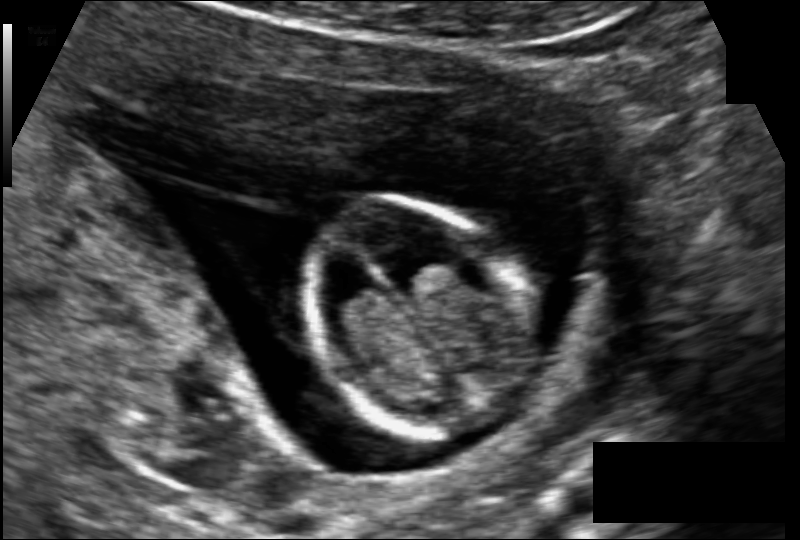
Fetal head ultrasound. Image width: 81.3 mm. Give [x1,y1,x2,y2] bounding boxes for each visible structure among: fetal head, CSP, LV.

Head: [299,203,535,436]